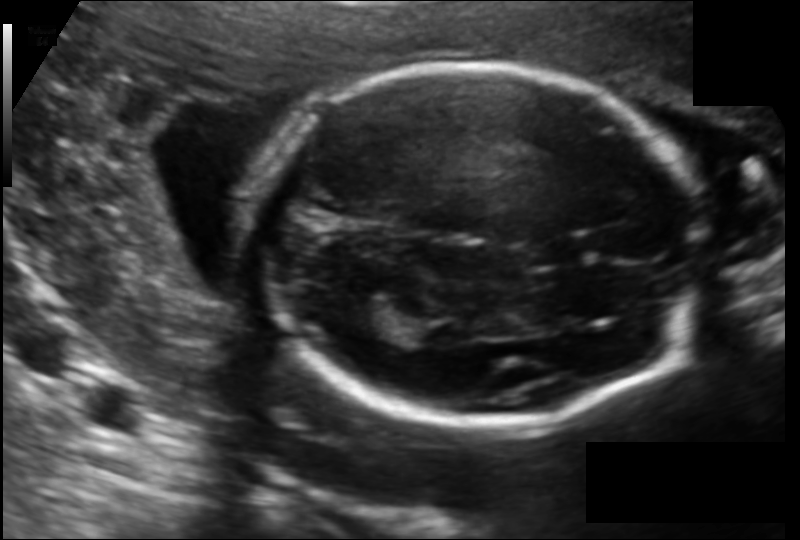
In this fetal head ultrasound, give the bounding box of the cavum septum pellucidum. Image width: 103.2 mm.

[526,235,586,271]